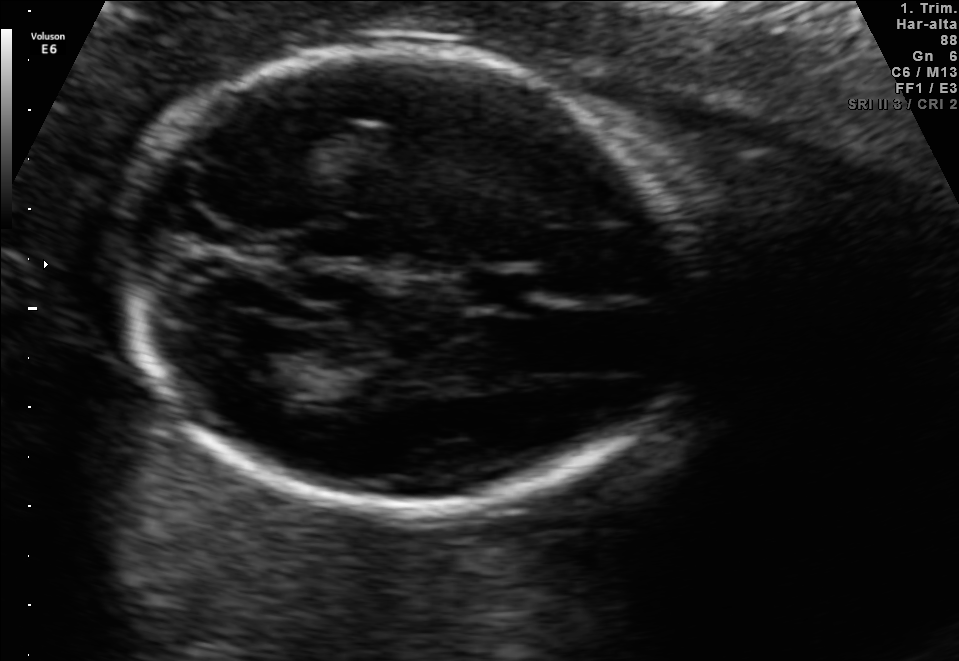
Fetal brain, trans-thalamic plane. Locate the fetal head.

Head: [111,47,702,512]